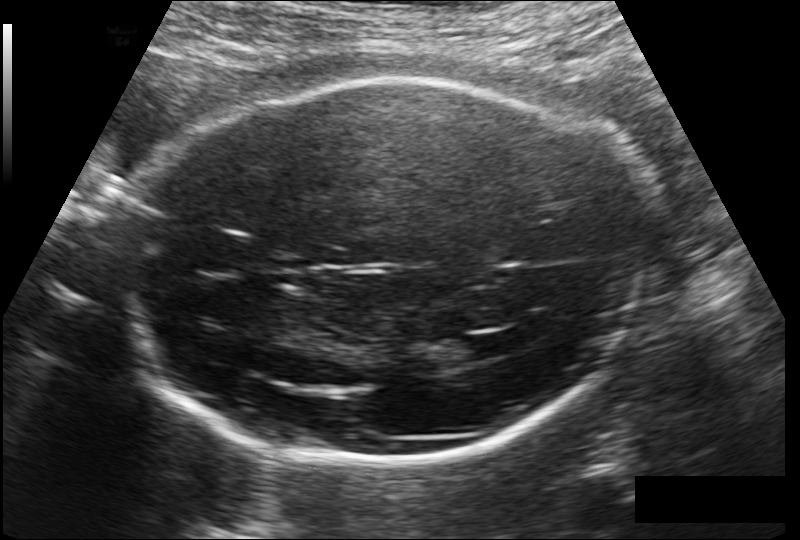
Fetal head ultrasound. Image width: 142.1 mm. Where is the lateral ventricle?

Lateral ventricle bounding box: [441,334,492,366]